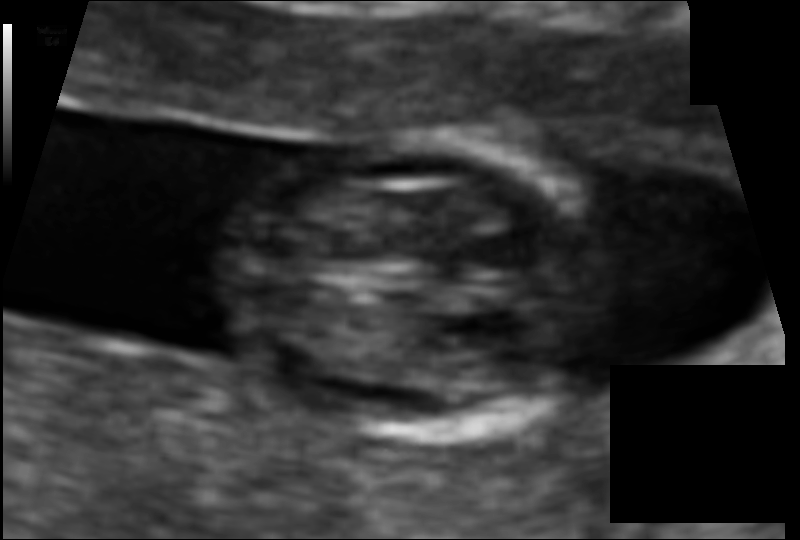
What is the fetal head circumference? Image width is 53.7 mm.

76.8 mm